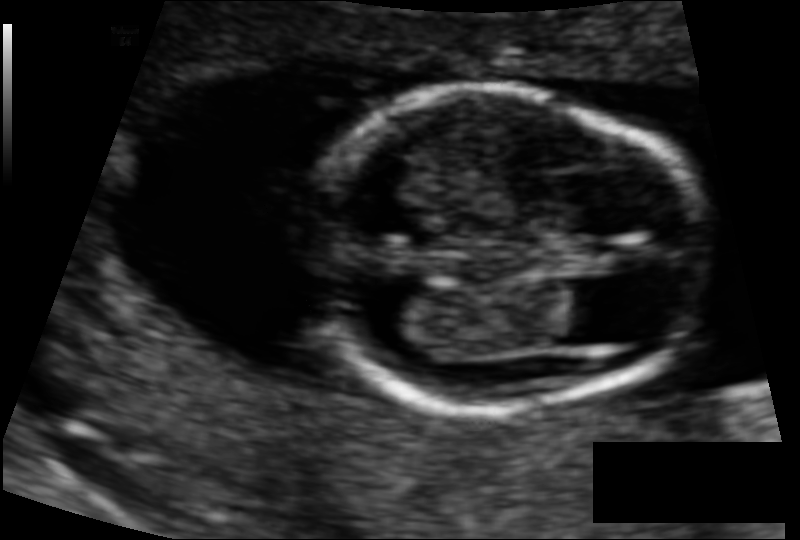
Measure the fetal head circumference shown in this ultrasound image. Image width: 67.4 mm.

Head circumference: 99.3 mm.